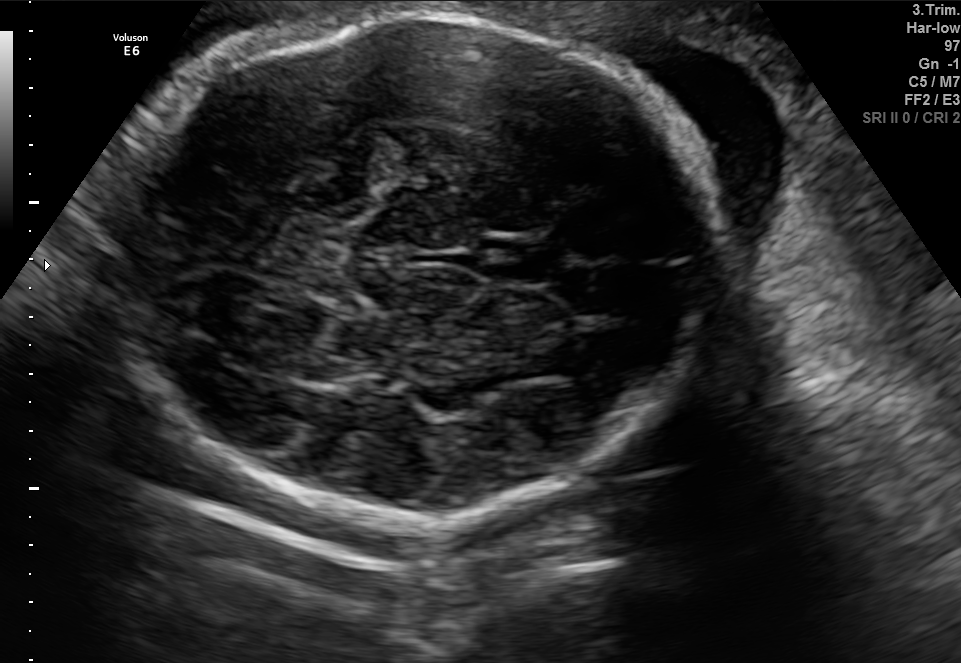
Fetal brain, trans-thalamic plane. Locate the cavum septum pellucidum.

CSP: [481,240,548,281]